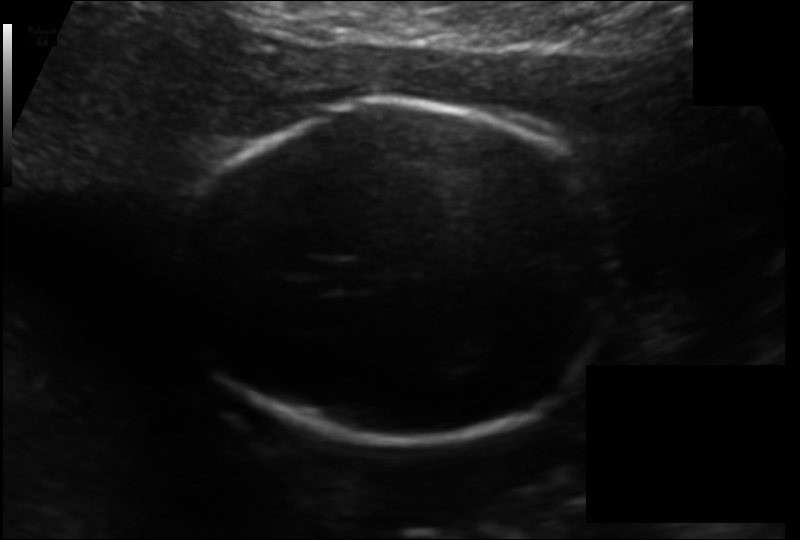
In this fetal head ultrasound, give the bounding box of the fetal head. Image width: 106.3 mm.

[184,100,624,442]